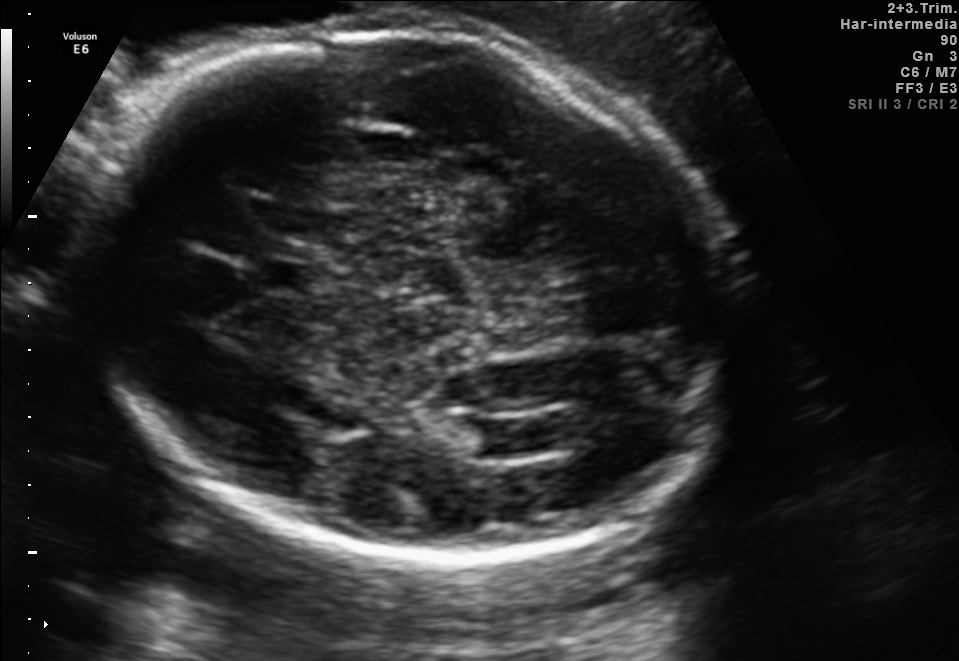
Fetal brain, trans-ventricular plane. Locate the fetal head and, if visible, the cavum septum pellucidum (CSP) and lateral ventricle (LV). Give bounding boxes as [x1,y1,x2,y2].

Head: [67,17,760,570]
CSP: [229,244,332,305]
Lateral ventricle: [470,410,566,458]